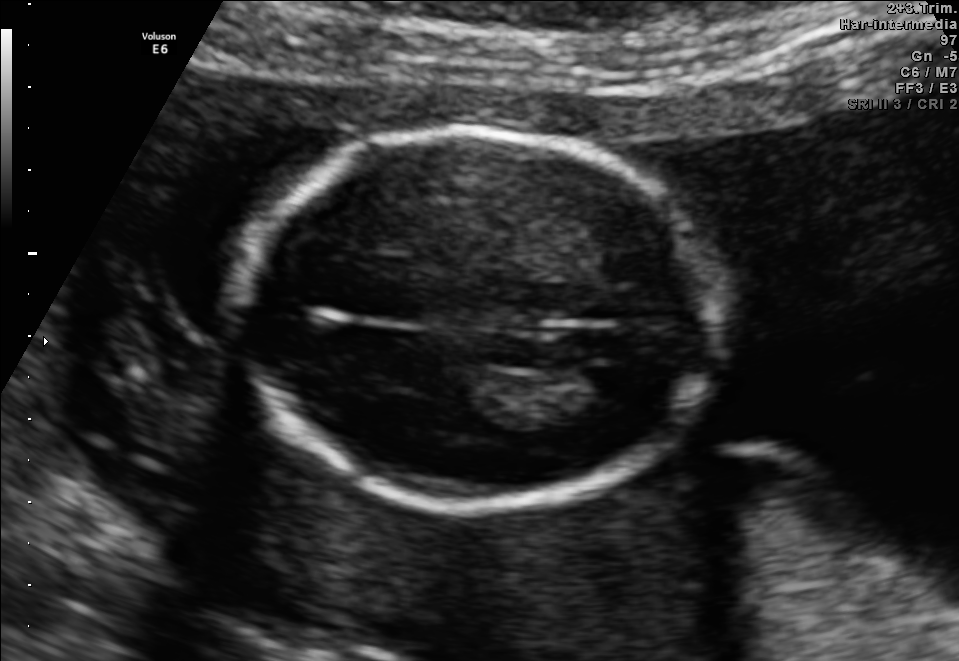
This is a 2D ultrasound frame. Does it show fetal abdomen, fetal brain, fetal femur, fetal thorax, maternal cervix, or other? If it's fetal brain and one of the three standard brain planes (trans-thalamic, trans-cerebellum, trans-ventricular), name which.

Fetal brain (trans-ventricular plane)